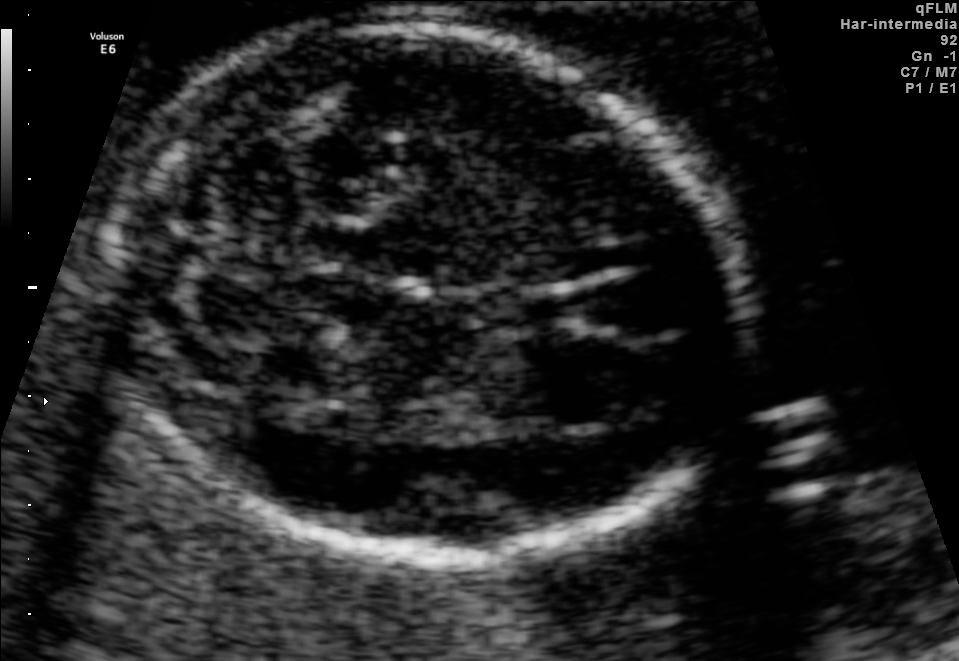
In this fetal brain, trans-cerebellum plane, give the bounding box of the fetal head.

[119,27,740,554]